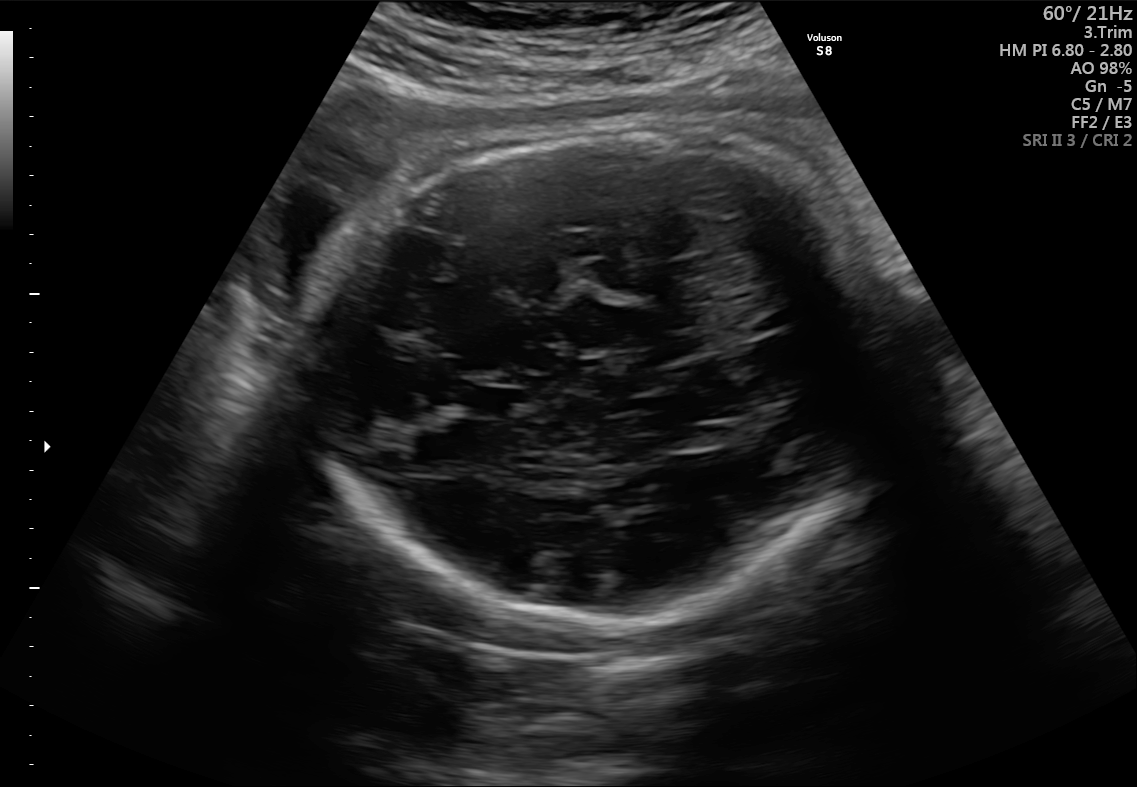
This is a 2D ultrasound frame. Does it show fetal abdomen, fetal brain, fetal femur, fetal thorax, maternal cervix, or other? If it's fetal brain and one of the three standard brain planes (trans-thalamic, trans-cerebellum, trans-ventricular), name which.

Fetal brain (trans-thalamic plane)